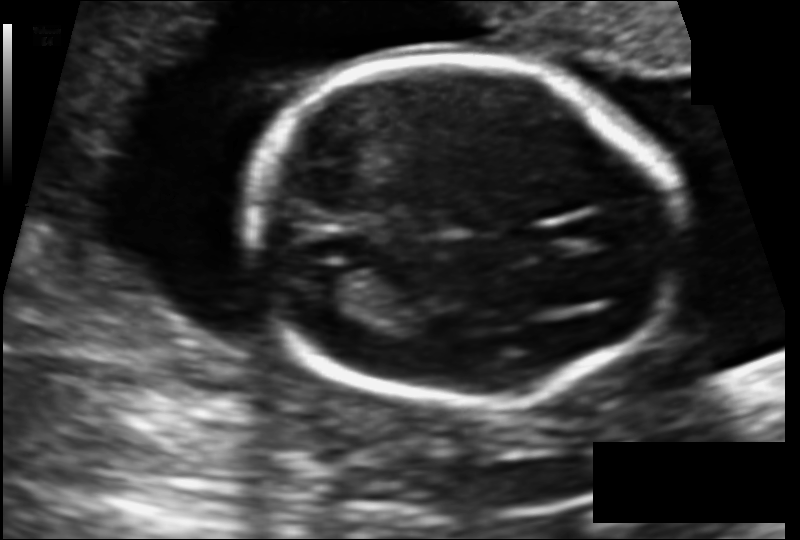
Fetal head ultrasound. Image width: 96.7 mm. Locate the fetal head and, if visible, the cavum septum pellucidum (CSP) and lateral ventricle (LV). Give bounding boxes as [x1,y1,x2,y2].

Head: [244,59,674,403]
Lateral ventricle: [315,266,382,304]